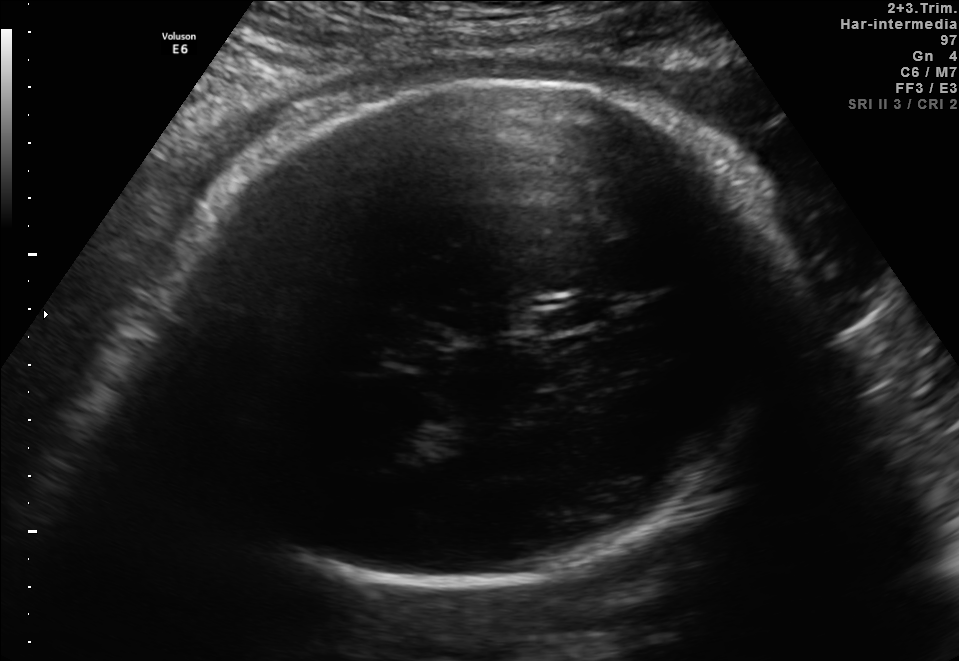
Fetal brain, trans-thalamic plane. Locate the cavum septum pellucidum.

CSP: [529,300,601,336]